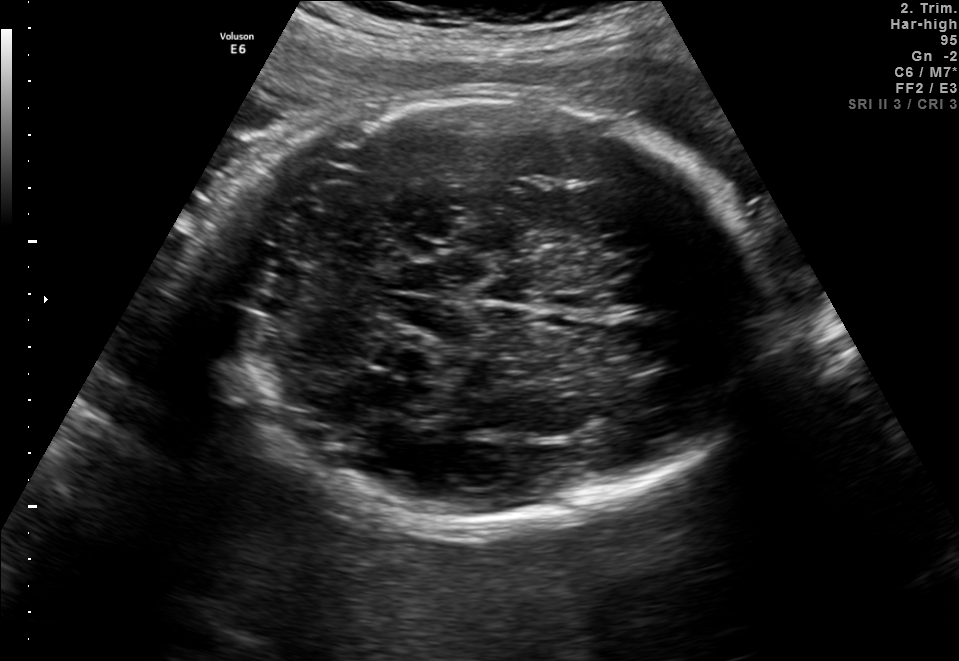
Classify this ultrasound image as one of these — fetal abdomen, fetal brain, fetal femur, fetal thorax, maternal cervix, or other. If it's fetal brain and one of the three standard brain planes (trans-thalamic, trans-cerebellum, trans-ventricular), name which.

Fetal brain (trans-cerebellum plane)